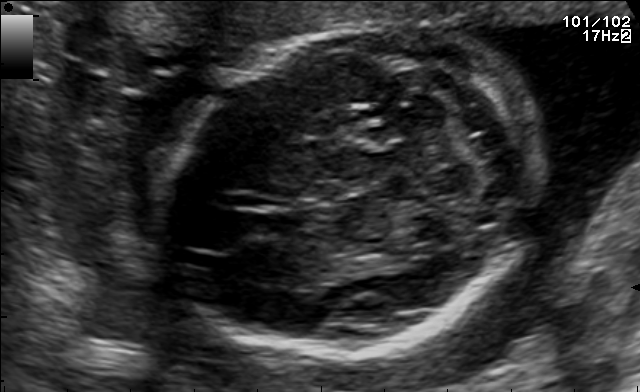
Fetal brain, trans-cerebellum plane. Locate the fetal head and, if visible, the cavum septum pellucidum (CSP) and lateral ventricle (LV). Give bounding boxes as [x1,y1,x2,y2].

Head: [168,27,532,354]